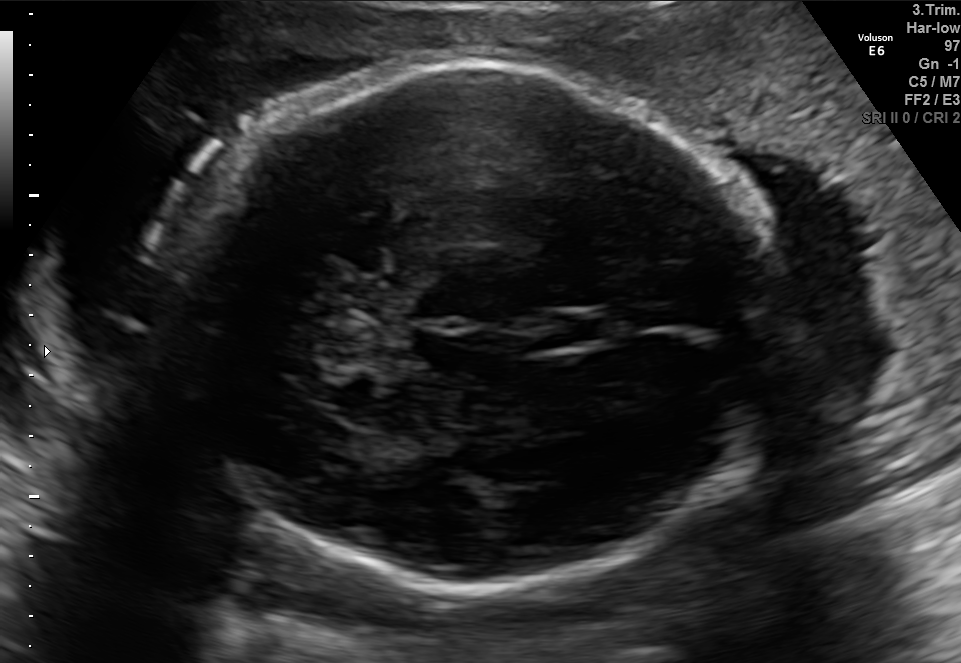
Fetal brain, trans-thalamic plane. Locate the cavum septum pellucidum.

CSP: [556,304,623,350]